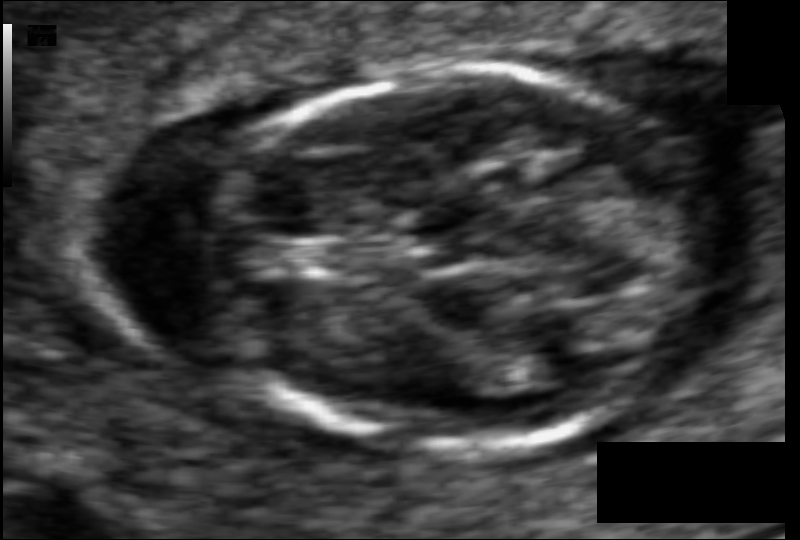
Fetal head ultrasound. Image width: 46.1 mm. Locate the fetal head and, if visible, the cavum septum pellucidum (CSP) and lateral ventricle (LV). Give bounding boxes as [x1,y1,x2,y2].

Head: [211,68,711,451]